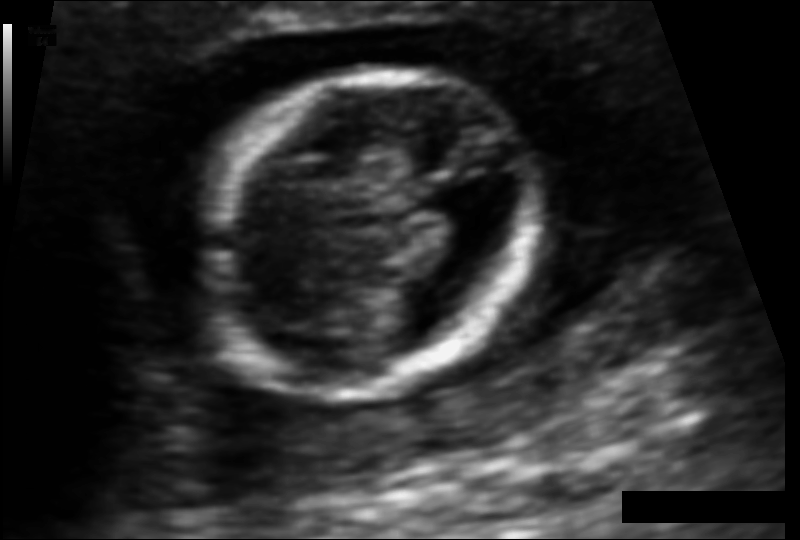
Estimate the fetal head circumference from this 2D ultrasound.

Head circumference: 98.7 mm (image width 73.5 mm).